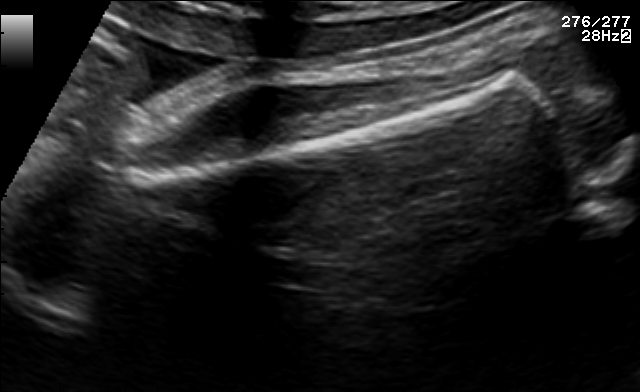
Which standard ultrasound plane is shown: fetal abdomen, fetal brain, fetal femur, fetal thorax, maternal cervix, or other? If it's fetal brain and one of the three standard brain planes (trans-thalamic, trans-cerebellum, trans-ventricular), name which.

Fetal femur